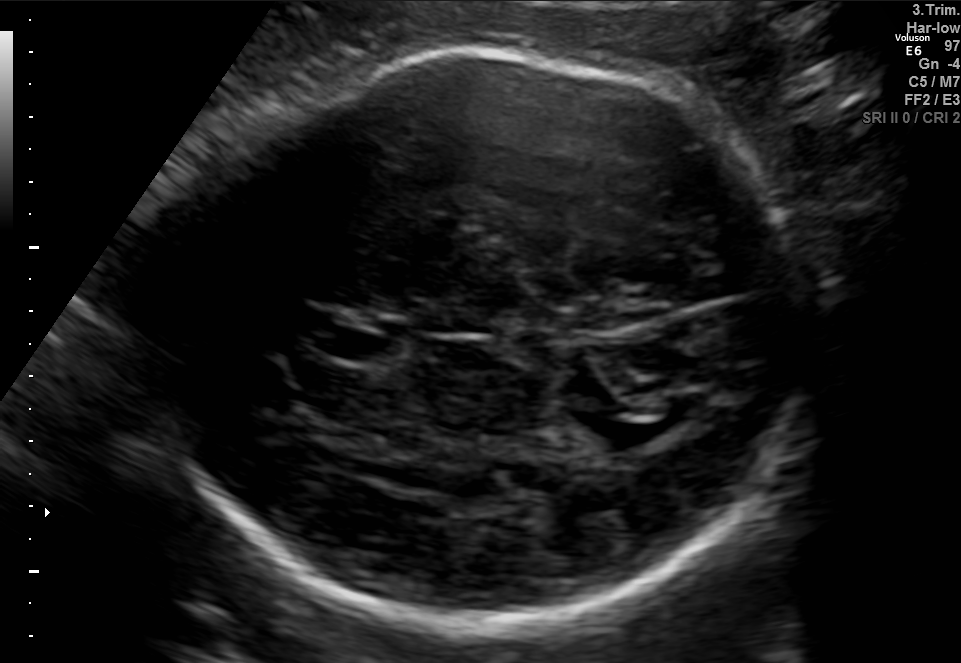
In this fetal brain, trans-thalamic plane, give the bounding box of the cavum septum pellucidum.

[314,320,389,368]